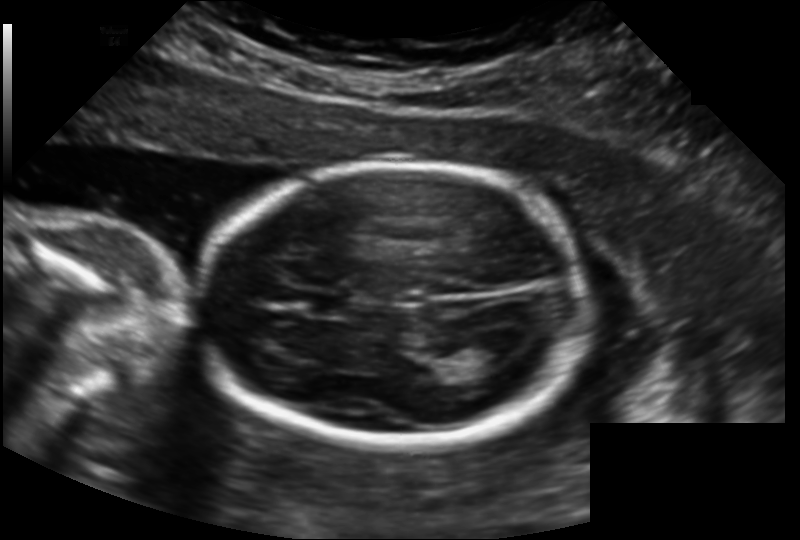
From this fetal ultrasound, estimate the head circumference (image width 126.2 mm).

Head circumference: 171.8 mm.